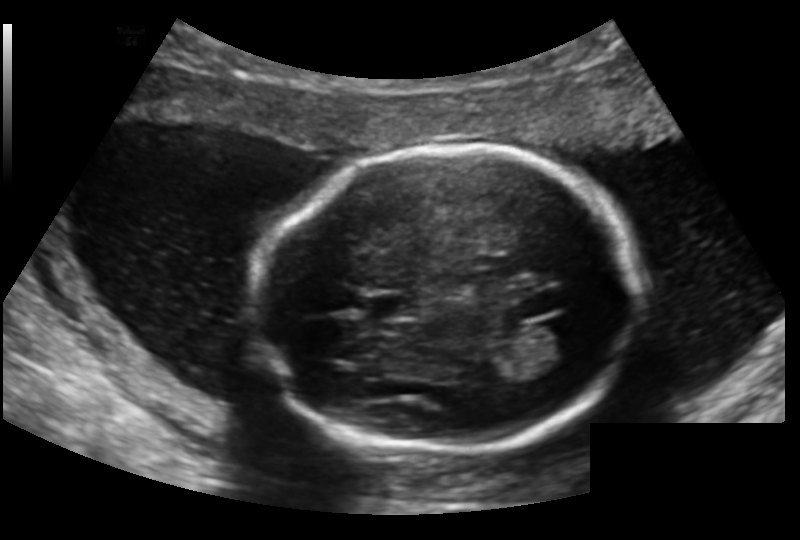
In this fetal head ultrasound, give the bounding box of the cavum septum pellucidum. Image width: 127.4 mm.

[366,295,416,318]